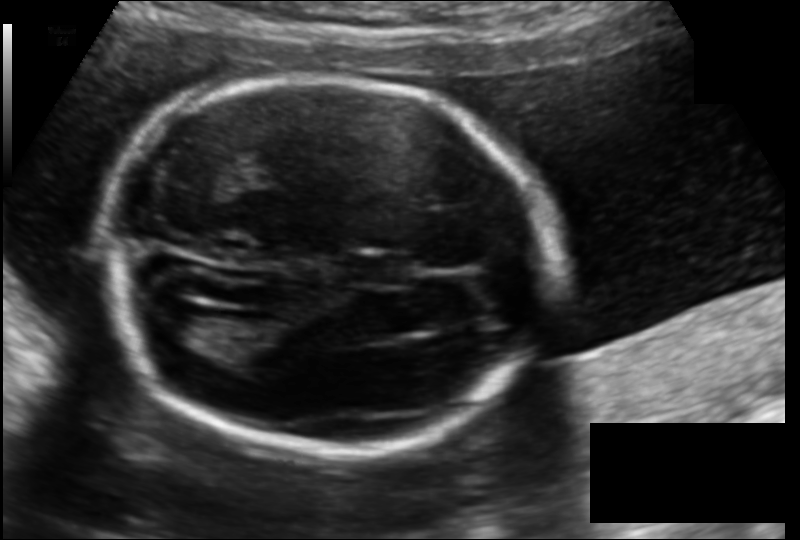
Fetal head ultrasound. Image width: 107.8 mm. Locate the lateral ventricle.

Lateral ventricle: [144,299,215,354]